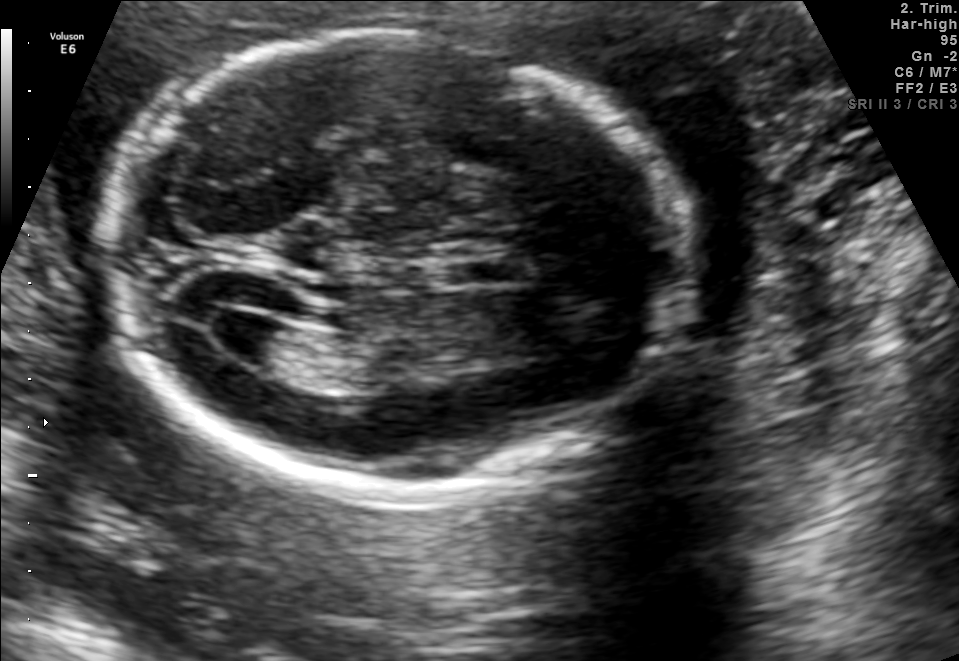
Fetal brain, trans-ventricular plane. Where is the lateral ventricle?

Lateral ventricle bounding box: [189,287,286,369]